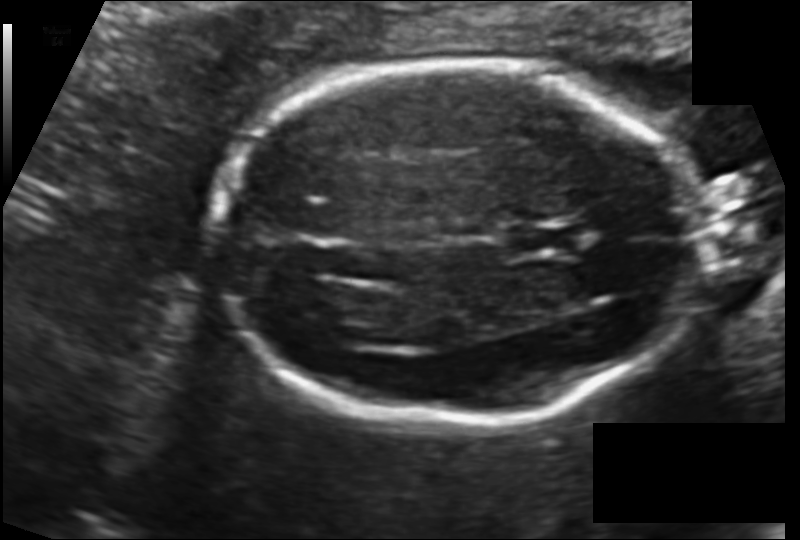
Fetal head ultrasound. Image width: 98.3 mm. Where is the cavum septum pellucidum?

CSP bounding box: [505,221,579,260]